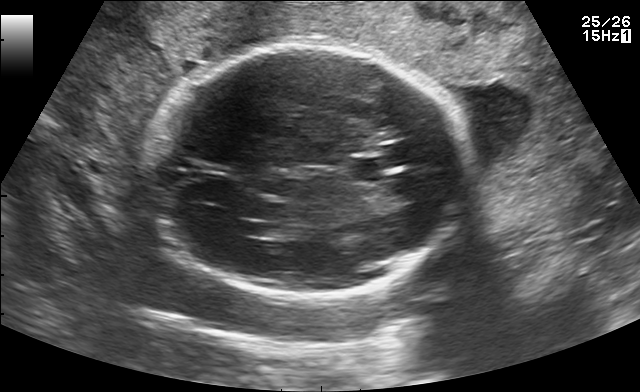
Fetal brain, trans-ventricular plane. Locate the fetal head and, if visible, the cavum septum pellucidum (CSP) and lateral ventricle (LV). Give bounding boxes as [x1,y1,x2,y2].

Head: [138,38,479,305]
CSP: [341,156,396,183]
Lateral ventricle: [232,218,267,237]